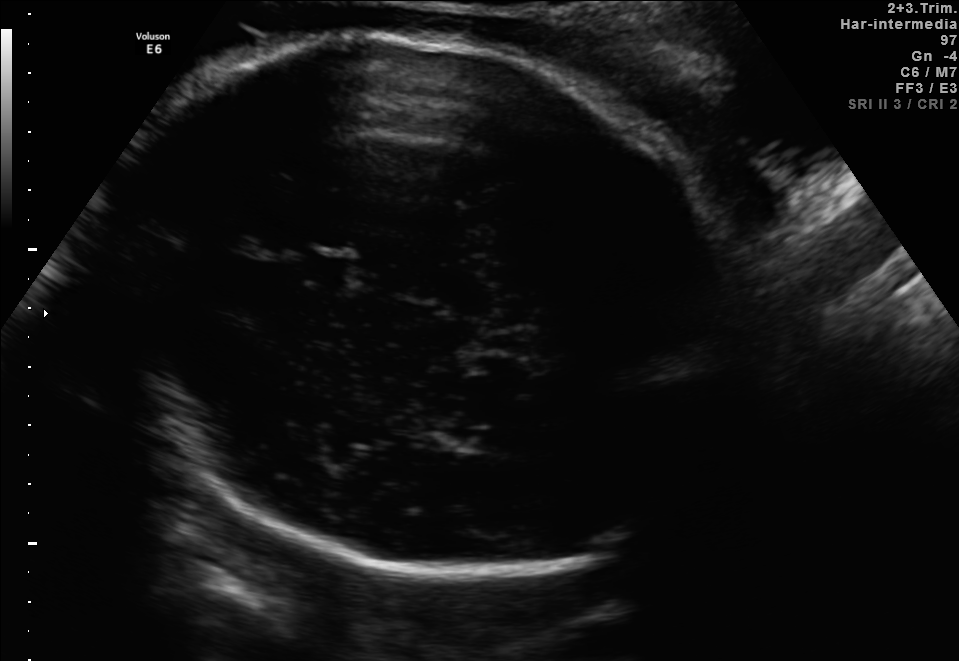
Fetal brain, trans-thalamic plane. Locate the cavum septum pellucidum.

CSP: [307,254,347,286]